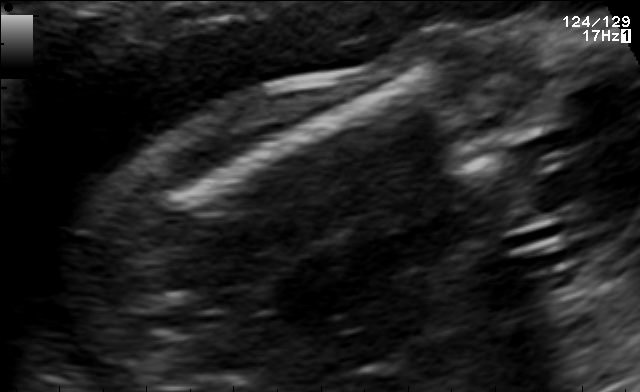
Classify this ultrasound image as one of these — fetal abdomen, fetal brain, fetal femur, fetal thorax, maternal cervix, or other. If it's fetal brain and one of the three standard brain planes (trans-thalamic, trans-cerebellum, trans-ventricular), name which.

Fetal femur